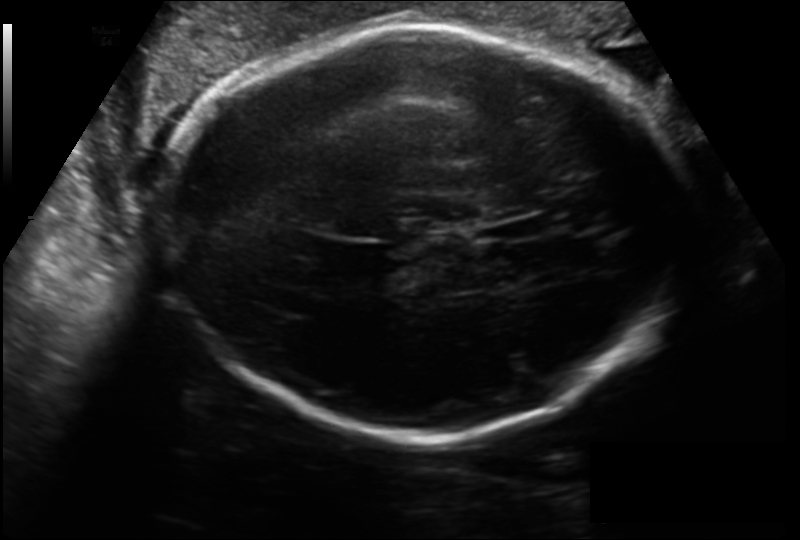
Estimate the fetal head circumference from this 2D ultrasound.

Head circumference: 298.6 mm (image width 158.9 mm).